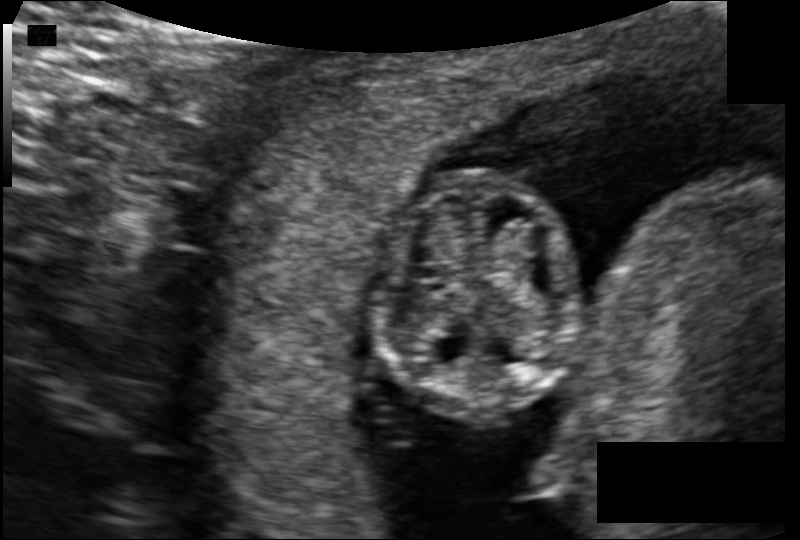
In this fetal head ultrasound, give bounding boxes for the head outline, cavum septum pellucidum (CSP), and lateral ventricle (LV), where visible. Image width: 81.0 mm.

Head: [373,172,579,414]